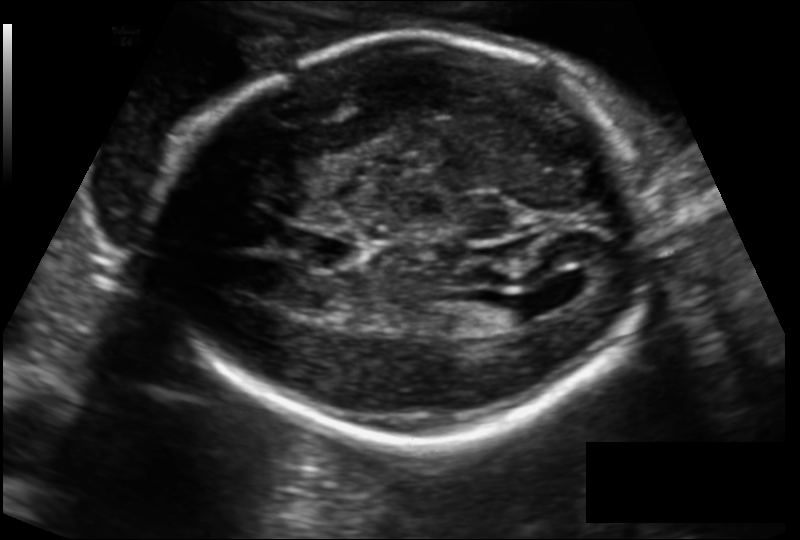
Fetal head ultrasound. Image width: 119.5 mm. Give [x1,y1,x2,y2] bounding boxes for each visible structure among: fetal head, CSP, LV.

Head: [154,35,659,440]
CSP: [296,229,362,275]
Lateral ventricle: [470,292,532,333]